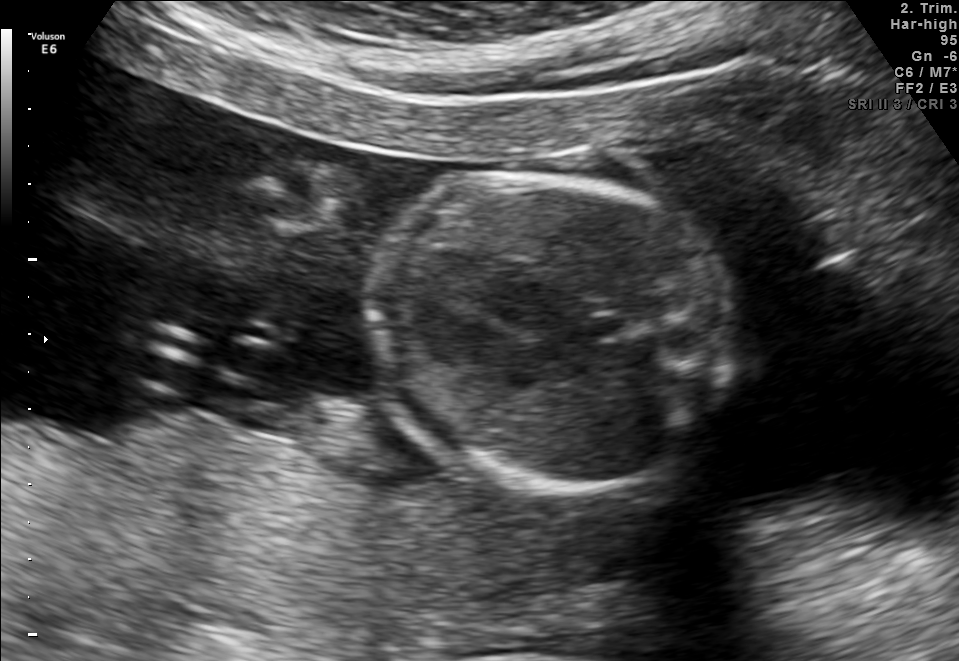
Identify the standard plane in this ultrasound image: fetal abdomen, fetal brain, fetal femur, fetal thorax, maternal cervix, or other. If it's fetal brain and one of the three standard brain planes (trans-thalamic, trans-cerebellum, trans-ventricular), name which.

Fetal thorax